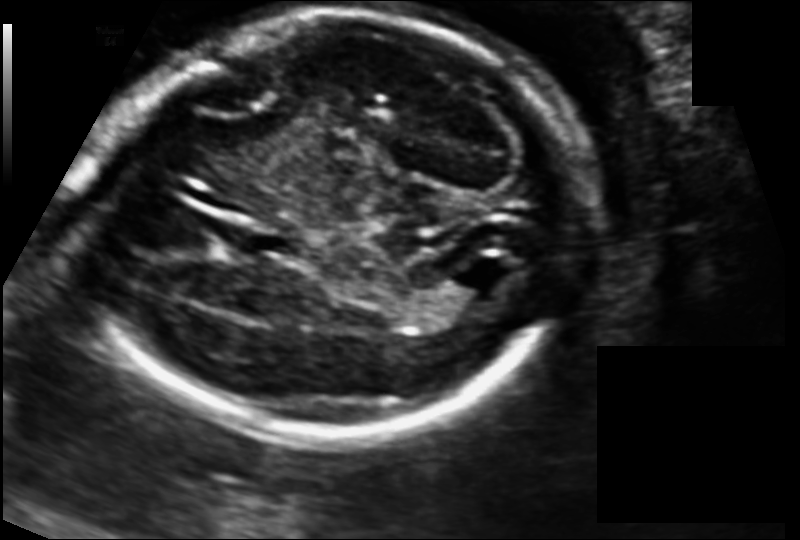
Fetal head ultrasound. Image width: 100.4 mm. Where is the lateral ventricle?

Lateral ventricle bounding box: [445,236,525,314]